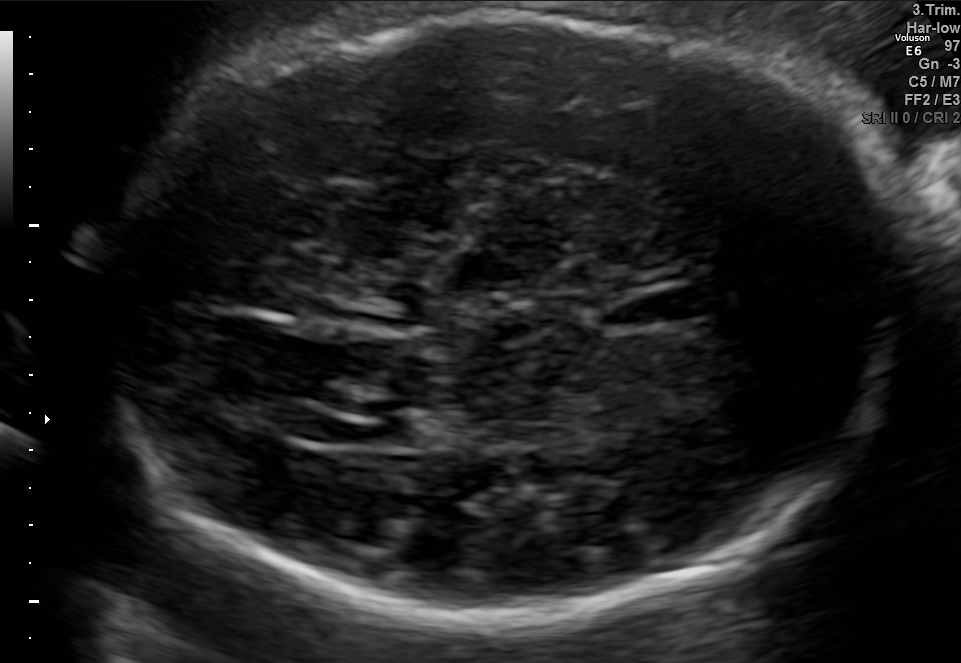
Fetal brain, trans-ventricular plane. Locate the fetal head.

Head: [90,11,917,630]